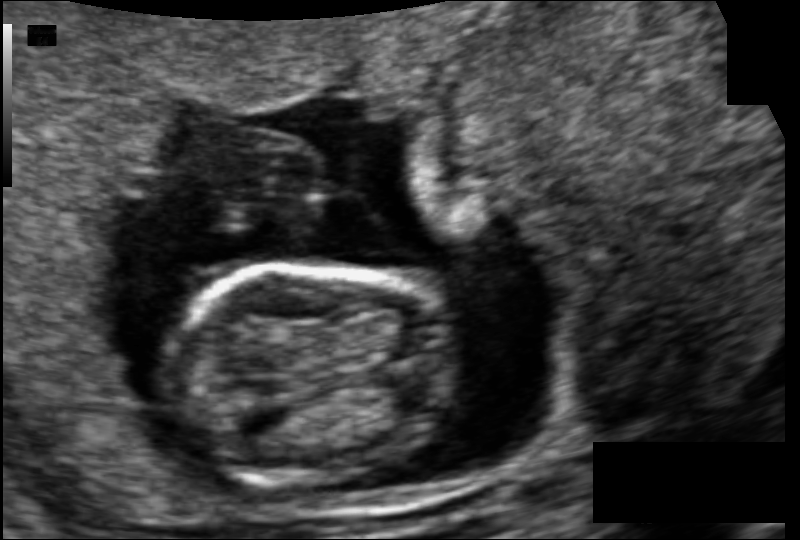
Fetal head ultrasound. Image width: 70.0 mm. Give [x1,y1,x2,y2] bounding boxes for each visible structure among: fetal head, CSP, LV.

Head: [166,262,457,485]